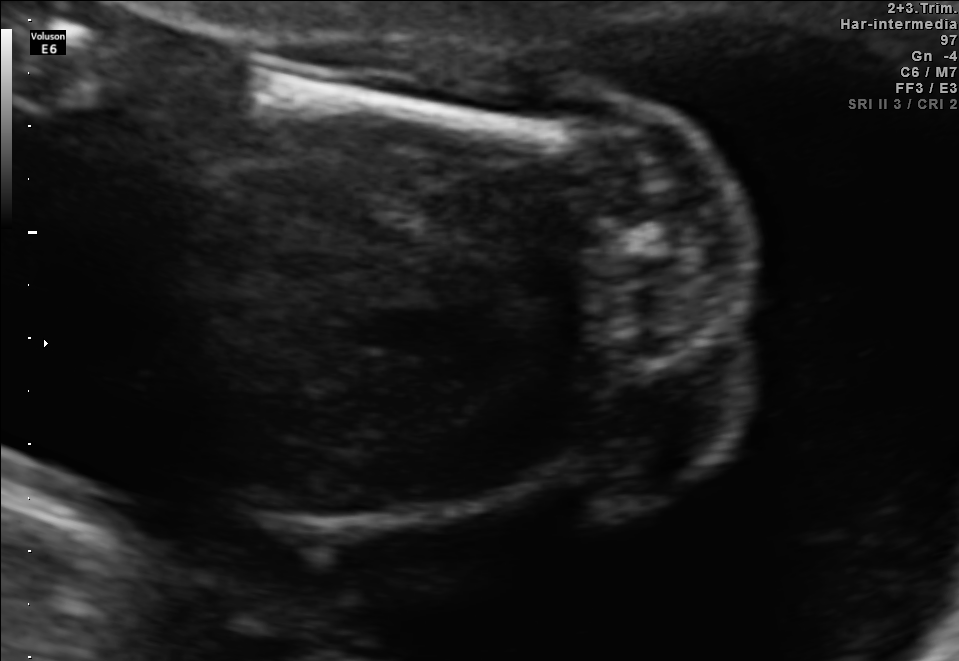
Identify the standard plane in this ultrasound image: fetal abdomen, fetal brain, fetal femur, fetal thorax, maternal cervix, or other. If it's fetal brain and one of the three standard brain planes (trans-thalamic, trans-cerebellum, trans-ventricular), name which.

Fetal femur